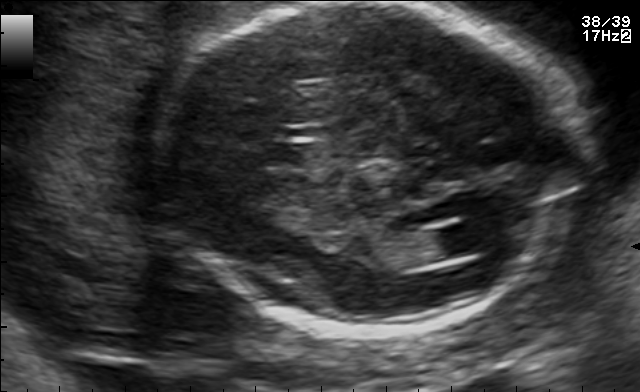
Fetal brain, trans-ventricular plane. Locate the fetal head.

Head: [152,2,583,336]